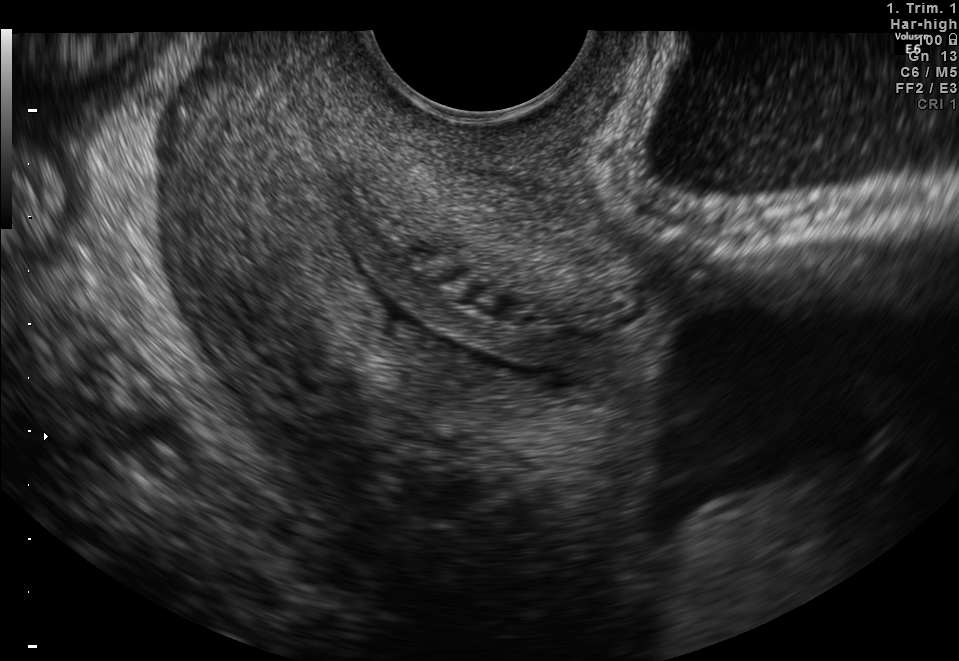
Which standard ultrasound plane is shown: fetal abdomen, fetal brain, fetal femur, fetal thorax, maternal cervix, or other? If it's fetal brain and one of the three standard brain planes (trans-thalamic, trans-cerebellum, trans-ventricular), name which.

Maternal cervix